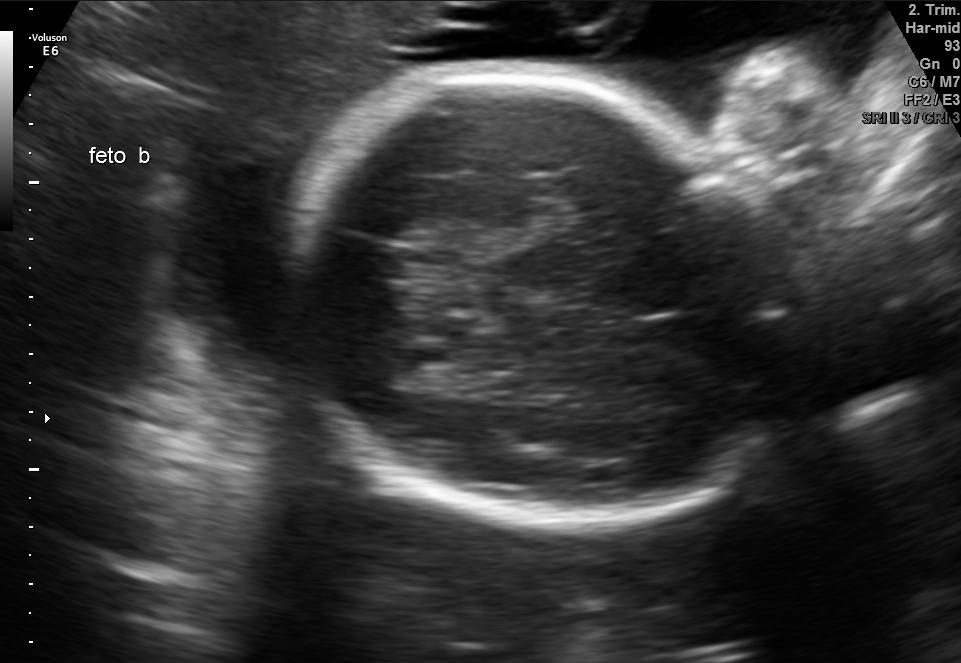
Fetal brain, trans-thalamic plane. Where is the fetal head?

Head bounding box: [284,70,796,527]